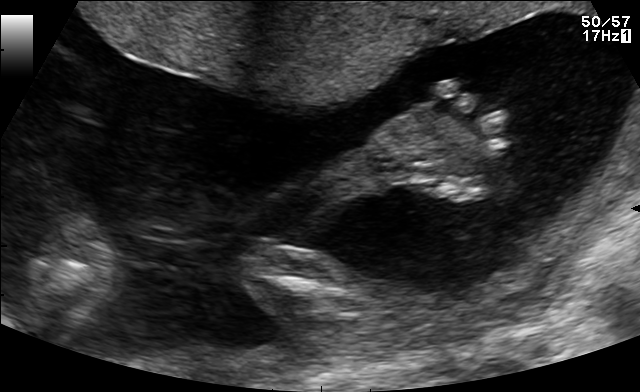
Classify this ultrasound image as one of these — fetal abdomen, fetal brain, fetal femur, fetal thorax, maternal cervix, or other. If it's fetal brain and one of the three standard brain planes (trans-thalamic, trans-cerebellum, trans-ventricular), name which.

Other